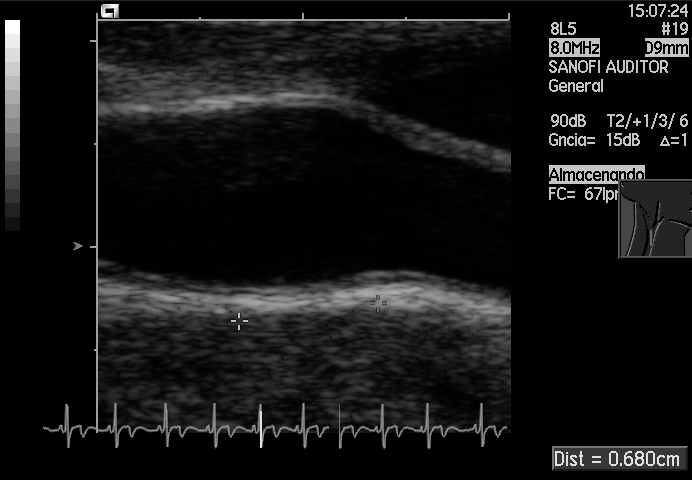
This is a 2D ultrasound frame. Does it show fetal abdomen, fetal brain, fetal femur, fetal thorax, maternal cervix, or other? If it's fetal brain and one of the three standard brain planes (trans-thalamic, trans-cerebellum, trans-ventricular), name which.

Other